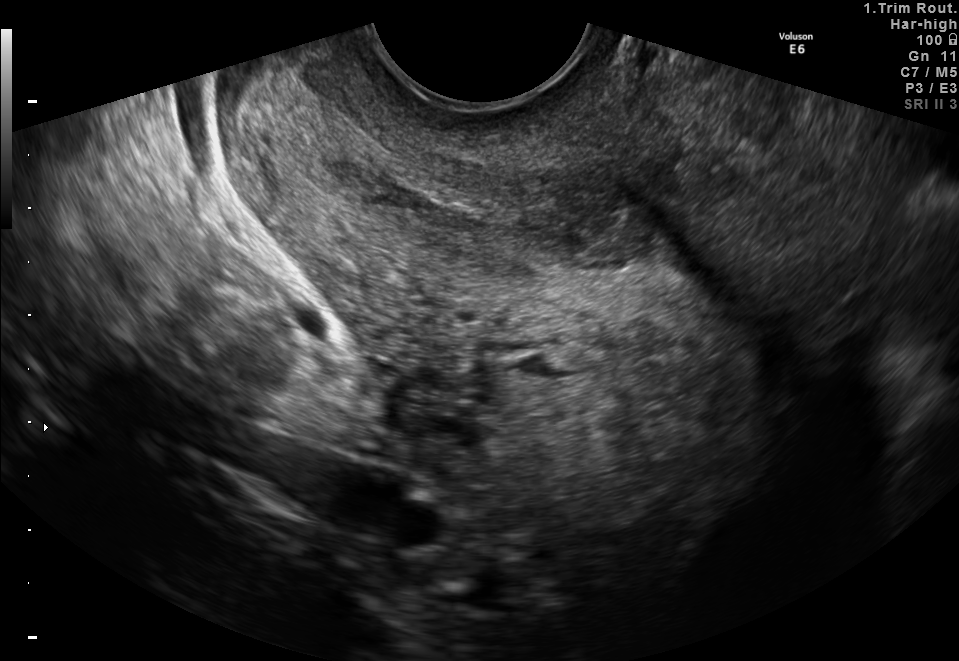
Which standard ultrasound plane is shown: fetal abdomen, fetal brain, fetal femur, fetal thorax, maternal cervix, or other? If it's fetal brain and one of the three standard brain planes (trans-thalamic, trans-cerebellum, trans-ventricular), name which.

Maternal cervix